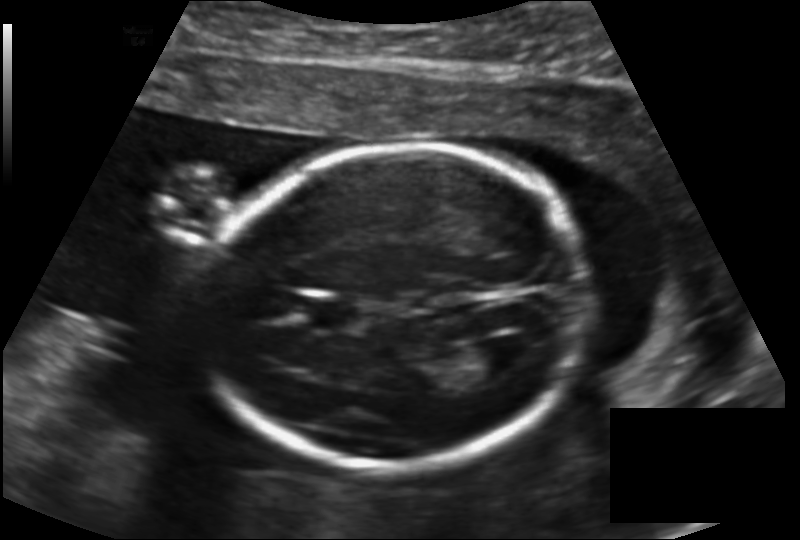
In this fetal head ultrasound, give the bounding box of the lateral ventricle. Image width: 117.6 mm.

[464,329,537,382]